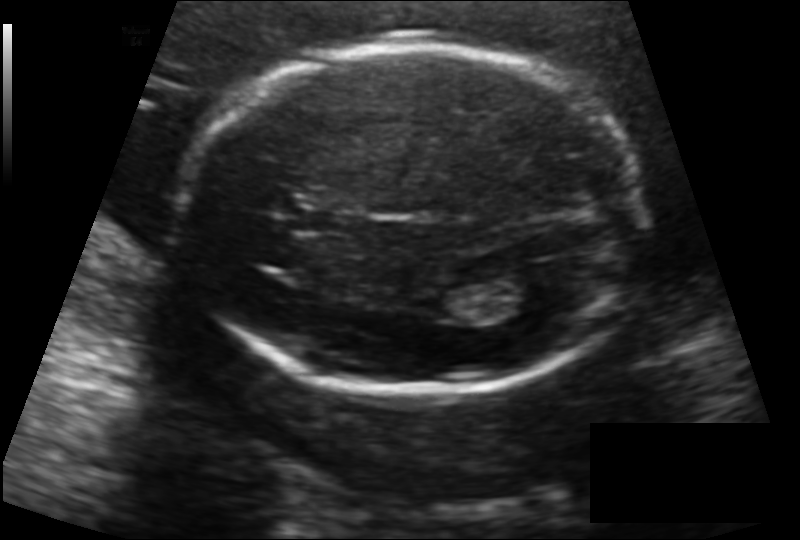
Fetal head ultrasound. Image width: 113.3 mm. Locate the fetal head and, if visible, the cavum septum pellucidum (CSP) and lateral ventricle (LV). Give bounding boxes as [x1,y1,x2,y2].

Head: [180,47,647,394]
CSP: [291,204,358,238]
Lateral ventricle: [489,268,558,320]